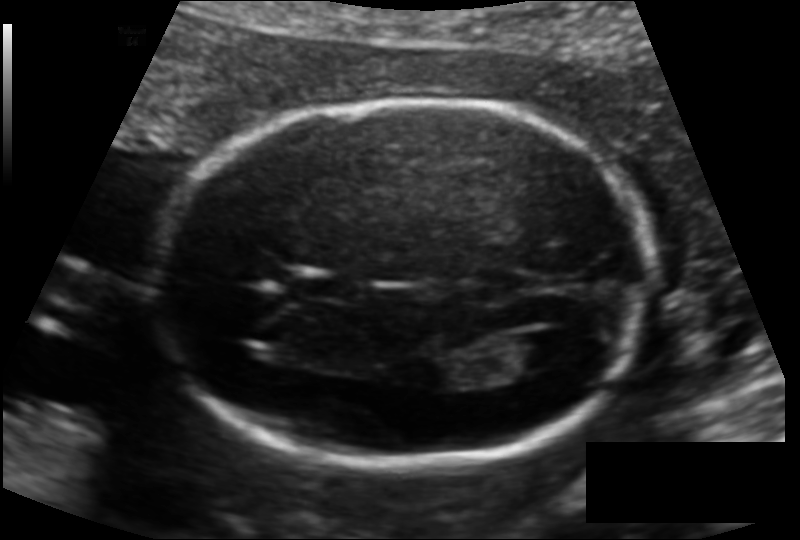
Fetal head ultrasound. Image width: 102.6 mm. Where is the lateral ventricle?

Lateral ventricle bounding box: [500,326,576,374]